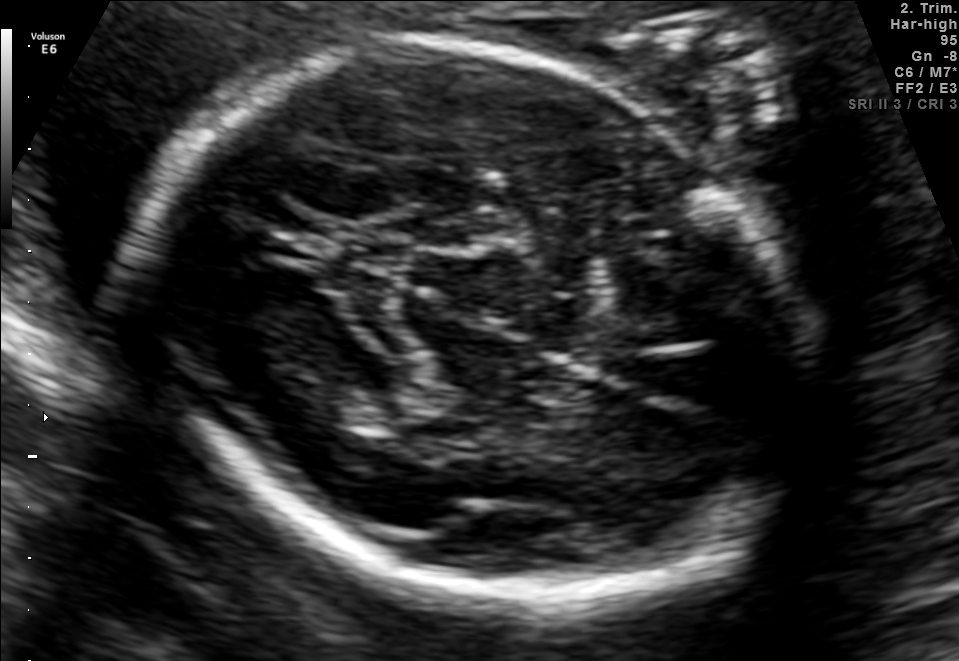
Fetal brain, trans-thalamic plane. Give [x1,y1,x2,y2] bounding boxes for each visible structure among: fetal head, CSP, LV.

Head: [143,40,802,601]